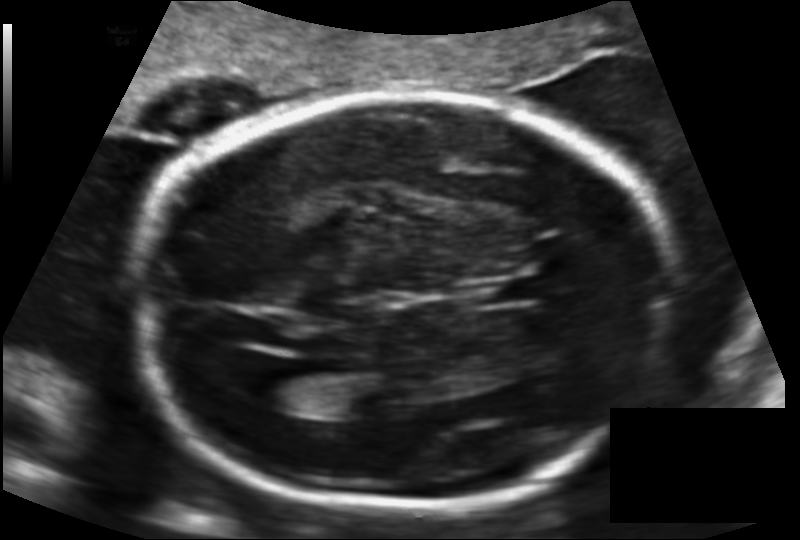
What is the fetal head circumference? Image width is 113.0 mm.

221.3 mm